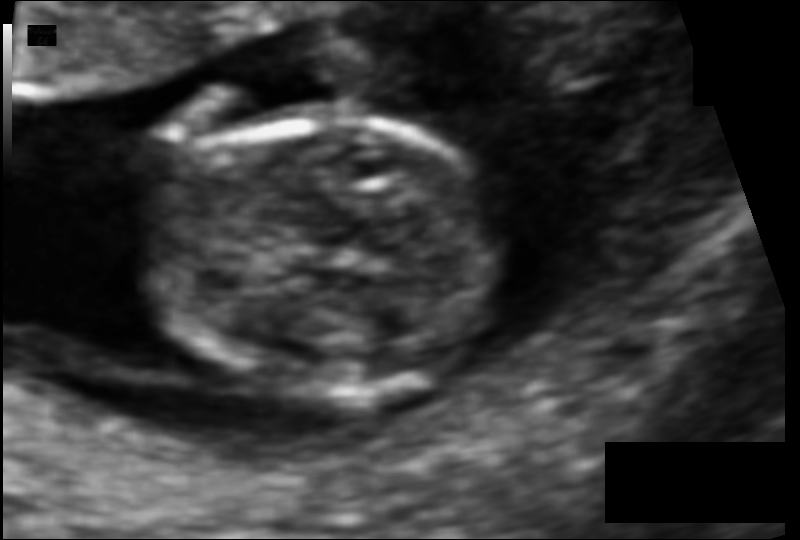
In this fetal head ultrasound, give the bounding box of the fetal head. Image width: 58.2 mm.

[146,120,509,400]